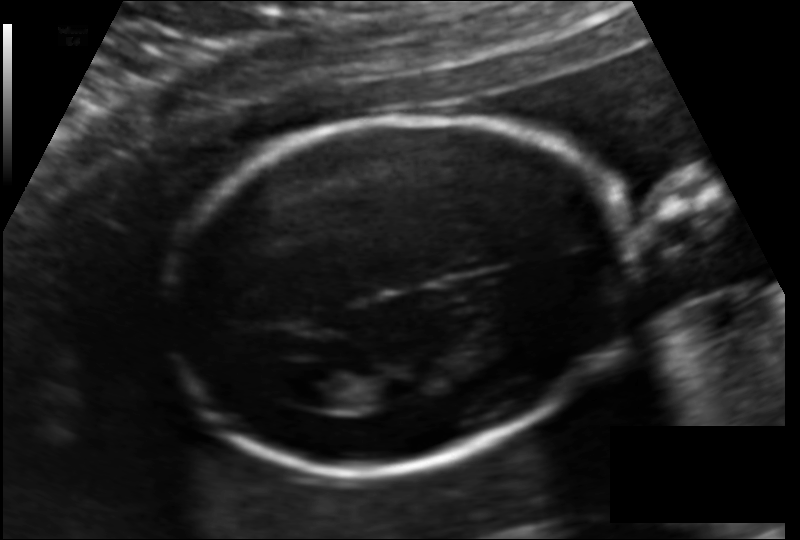
In this fetal head ultrasound, give the bounding box of the lateral ventricle. Image width: 101.5 mm.

[287,367,352,410]